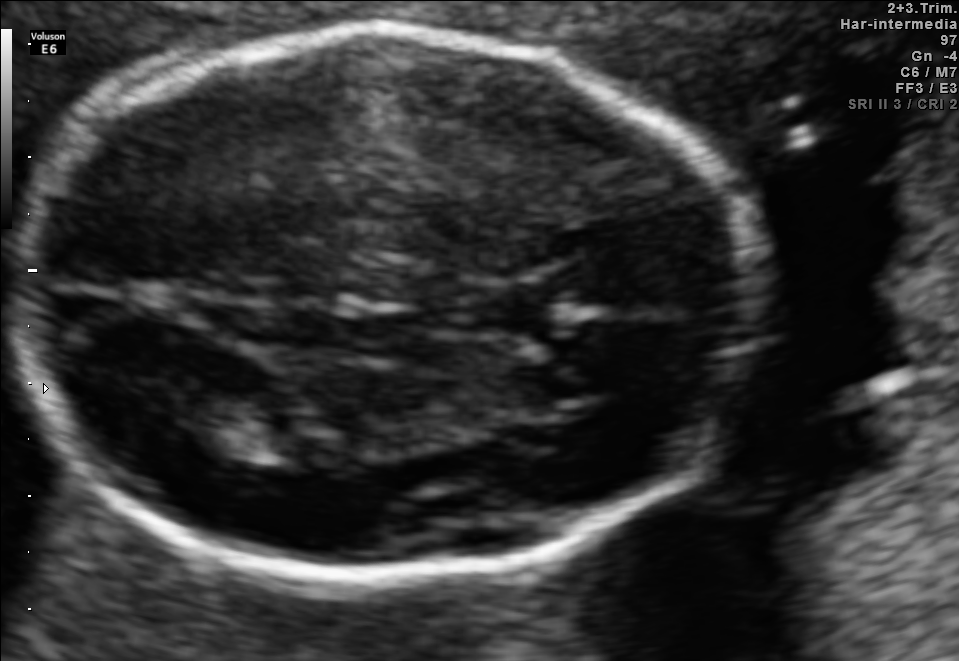
Fetal brain, trans-thalamic plane. Where is the fetal head?

Head bounding box: [9,34,746,567]